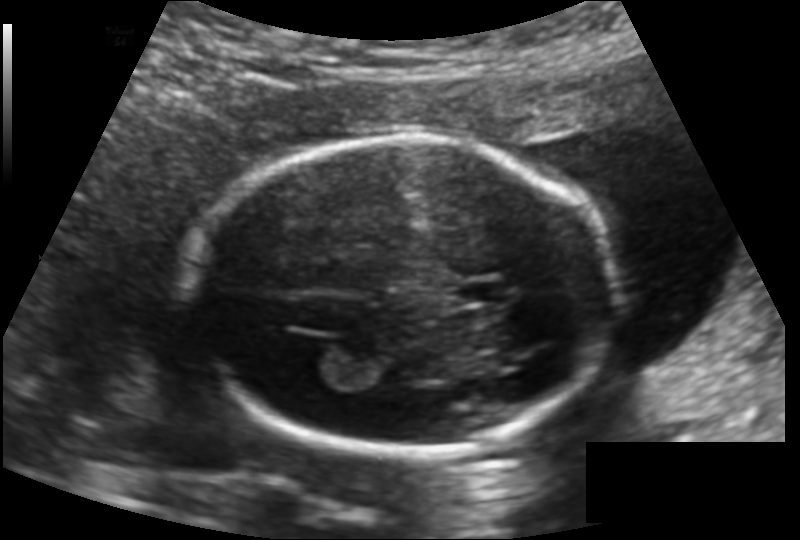
Fetal head ultrasound. Image width: 109.1 mm. Give [x1,y1,x2,y2] bounding boxes for each visible structure among: fetal head, CSP, LV.

Head: [192,135,615,454]
CSP: [457,280,508,306]
Lateral ventricle: [284,331,341,374]